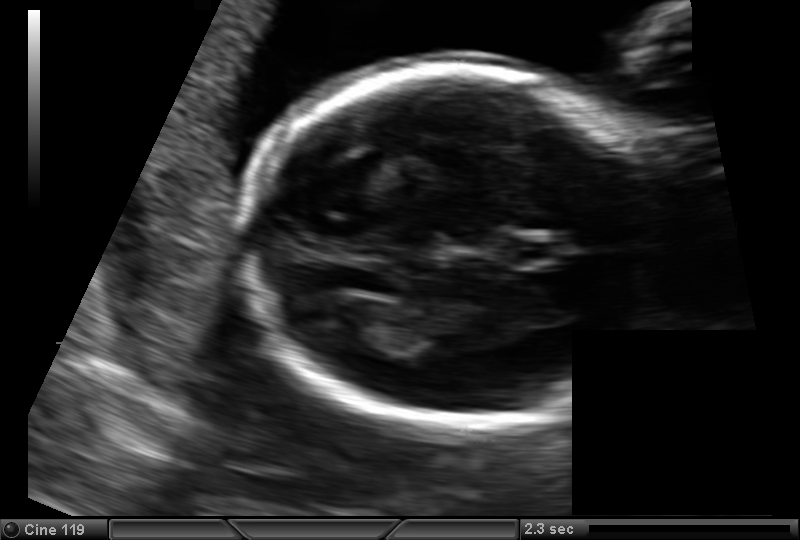
Fetal head ultrasound. Image width: 103.2 mm. Where is the lateral ventricle?

Lateral ventricle bounding box: [307,292,379,346]